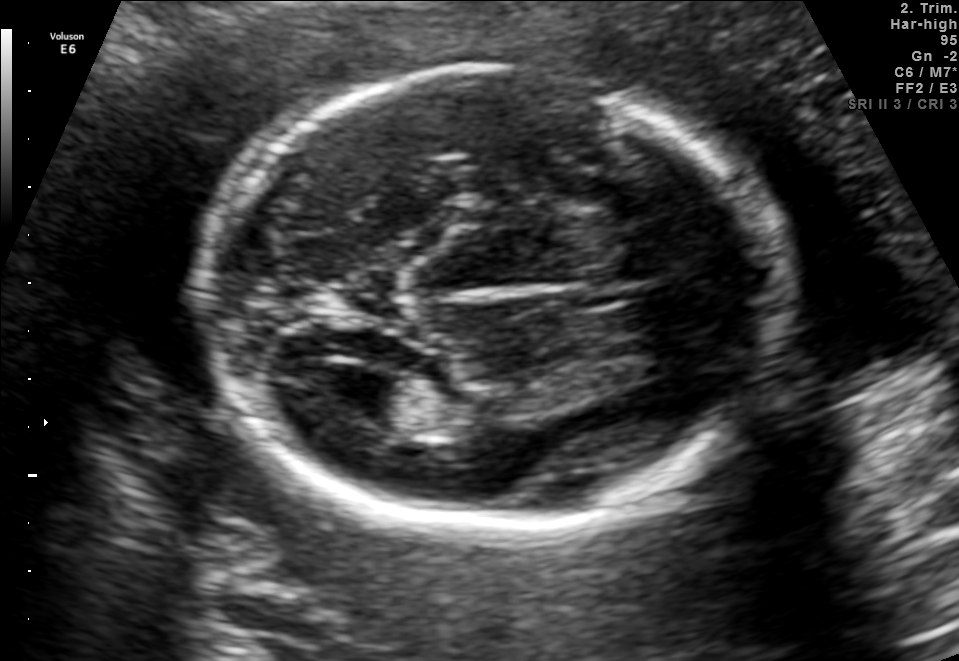
Fetal brain, trans-ventricular plane. Locate the cavum septum pellucidum.

CSP: [575,259,668,311]